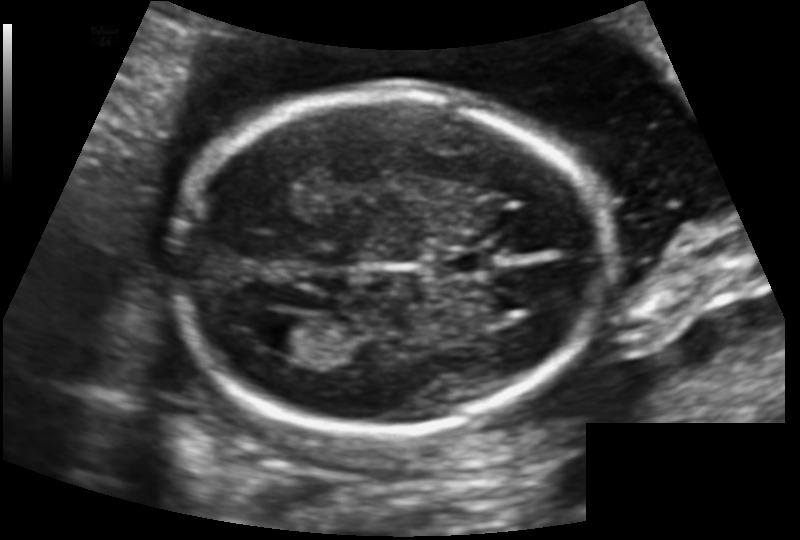
Fetal head ultrasound. Image width: 103.5 mm. Where is the lateral ventricle?

Lateral ventricle bounding box: [255,309,324,357]